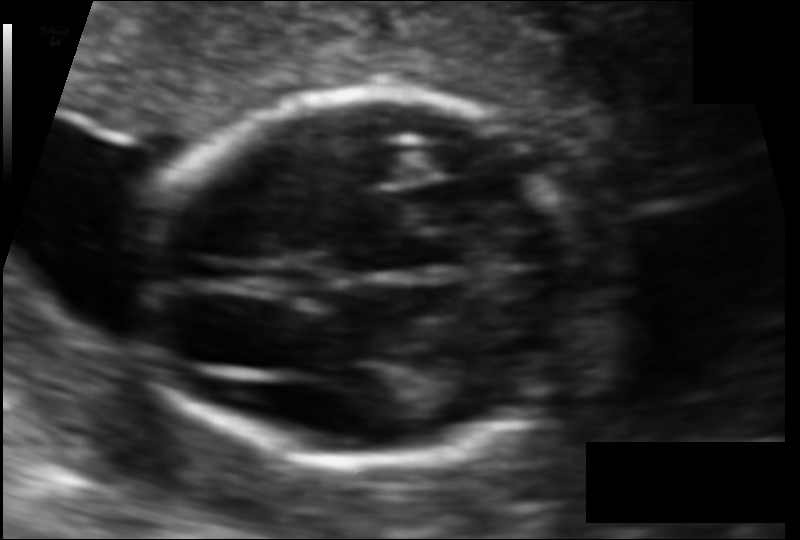
Estimate the fetal head circumference from this 2D ultrasound.

Head circumference: 118.2 mm (image width 70.1 mm).